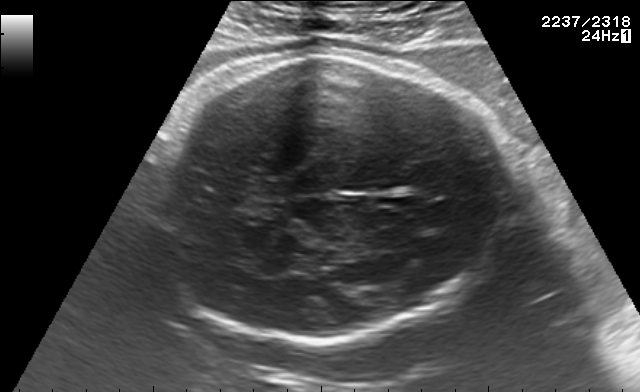
In this fetal brain, trans-thalamic plane, give bounding boxes for the head outline, cavum septum pellucidum (CSP), and lateral ventricle (LV), where visible.

Head: [147,54,509,342]